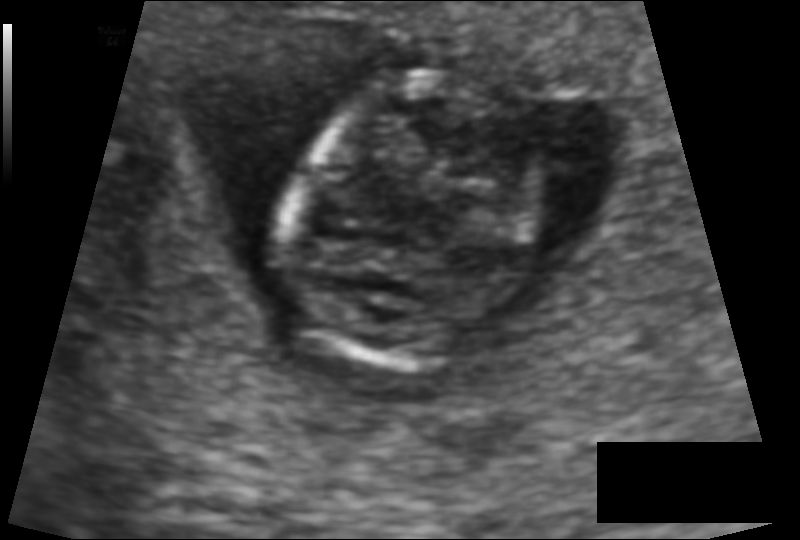
From this fetal ultrasound, estimate the head circumference (image width 72.8 mm).

Head circumference: 79.6 mm.